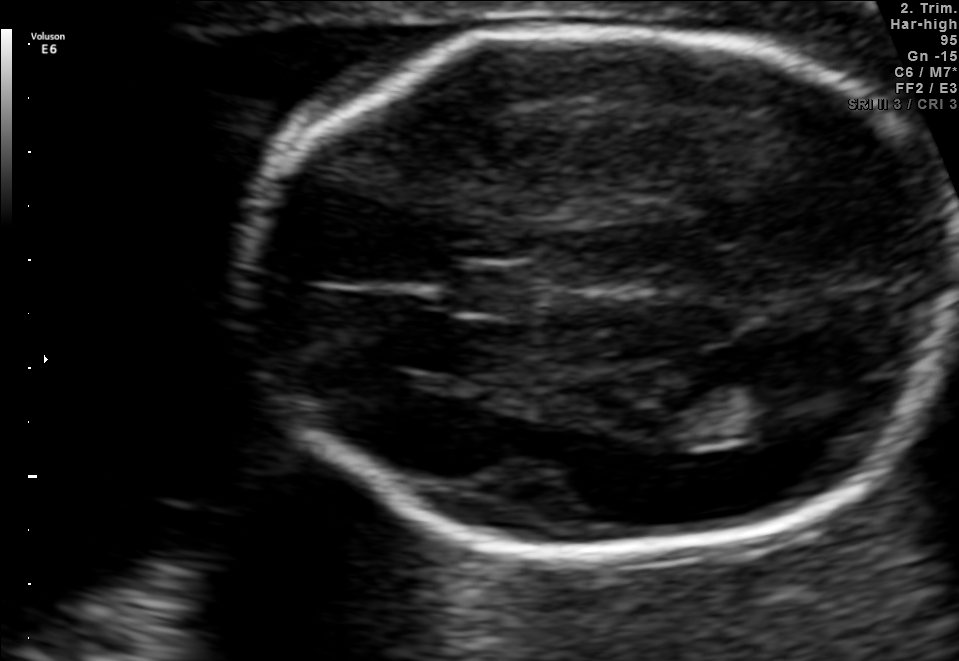
Fetal brain, trans-thalamic plane. Where is the fetal head?

Head bounding box: [240,29,958,552]